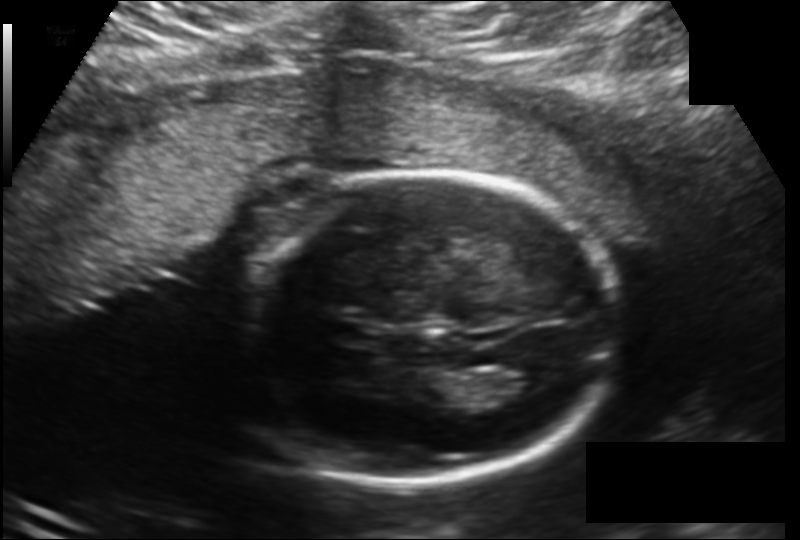
Fetal head ultrasound. Image width: 132.4 mm. Where is the lateral ventricle?

Lateral ventricle bounding box: [489,362,557,402]